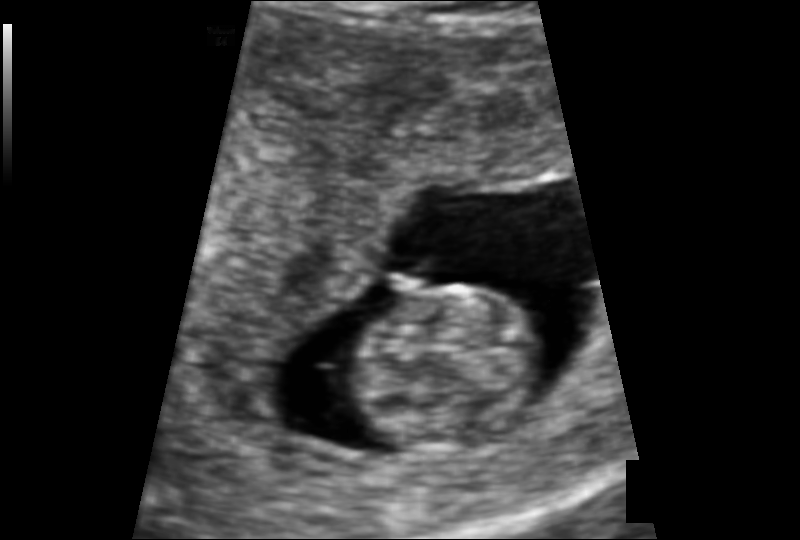
Fetal head ultrasound. Image width: 87.5 mm. Locate the fetal head and, if visible, the cavum septum pellucidum (CSP) and lateral ventricle (LV). Give bounding boxes as [x1,y1,x2,y2].

Head: [355,285,546,453]